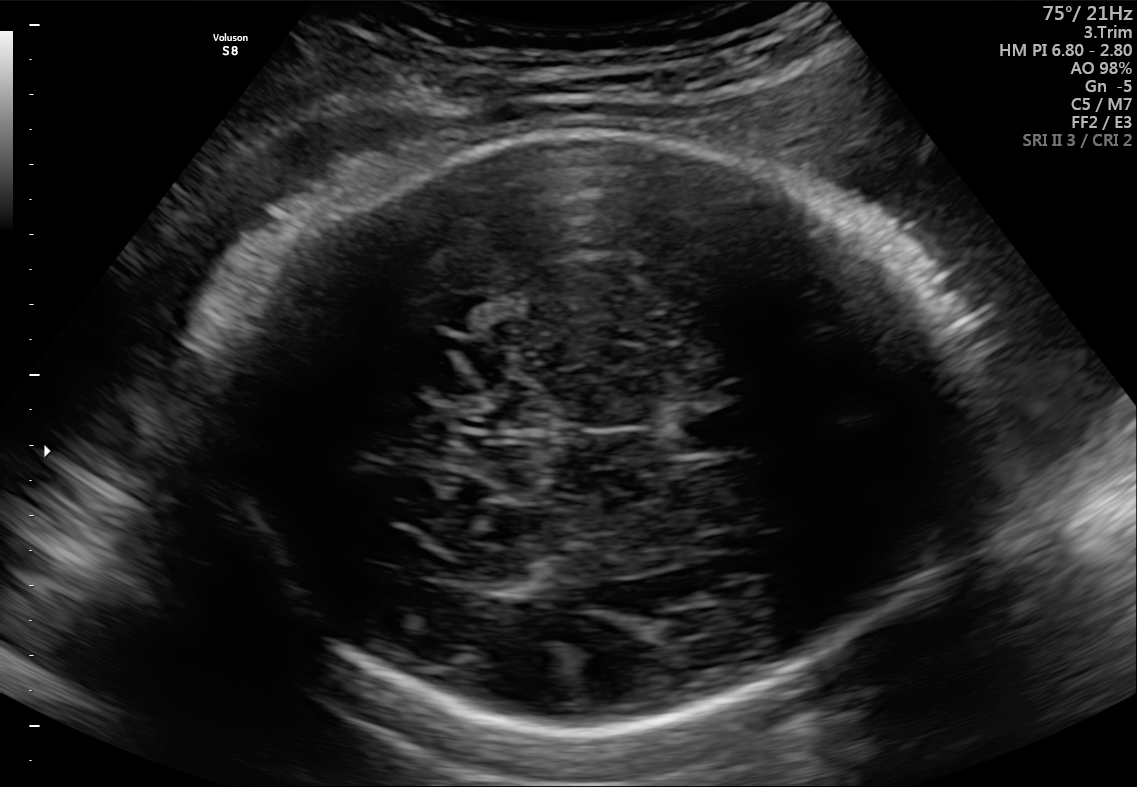
Fetal brain, trans-thalamic plane. Locate the fetal head.

Head: [211,130,950,731]